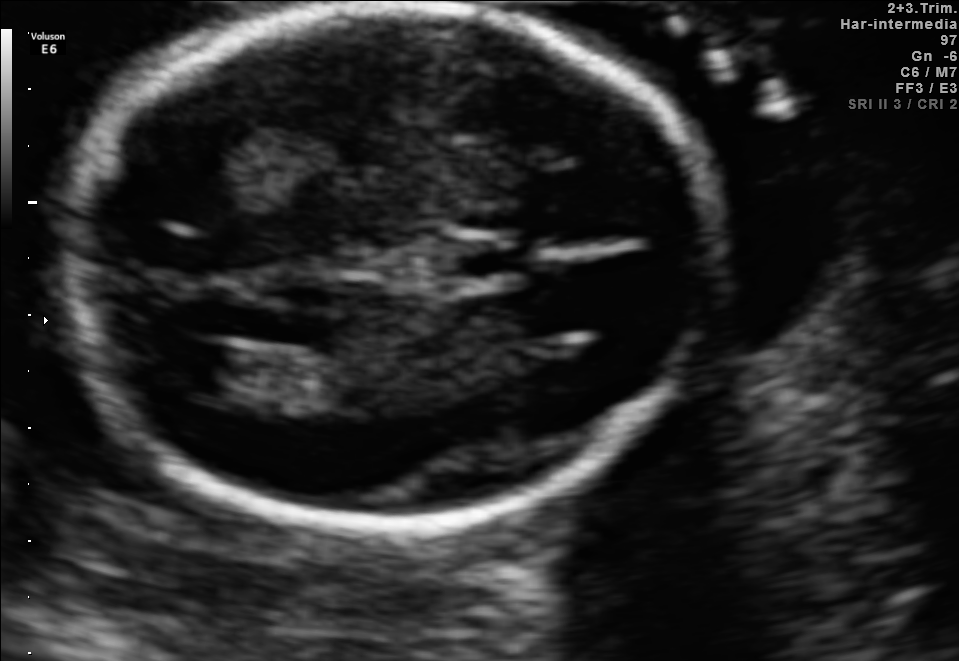
In this fetal brain, trans-ventricular plane, give the bounding box of the fetal head.

[59,7,718,536]